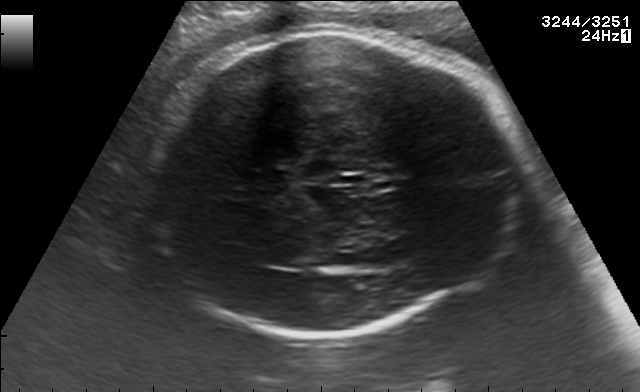
Fetal brain, trans-thalamic plane. Locate the fetal head.

Head: [143,34,514,334]